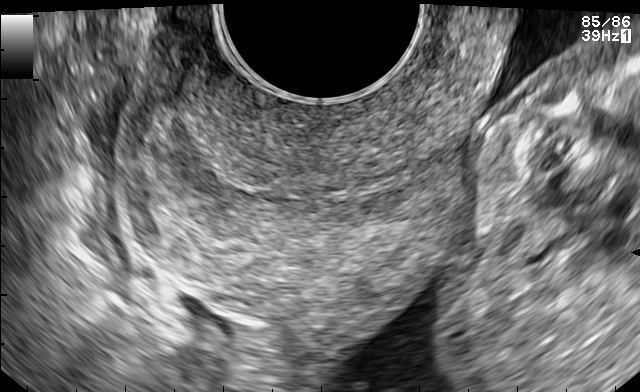
This is a 2D ultrasound frame. Does it show fetal abdomen, fetal brain, fetal femur, fetal thorax, maternal cervix, or other? If it's fetal brain and one of the three standard brain planes (trans-thalamic, trans-cerebellum, trans-ventricular), name which.

Maternal cervix